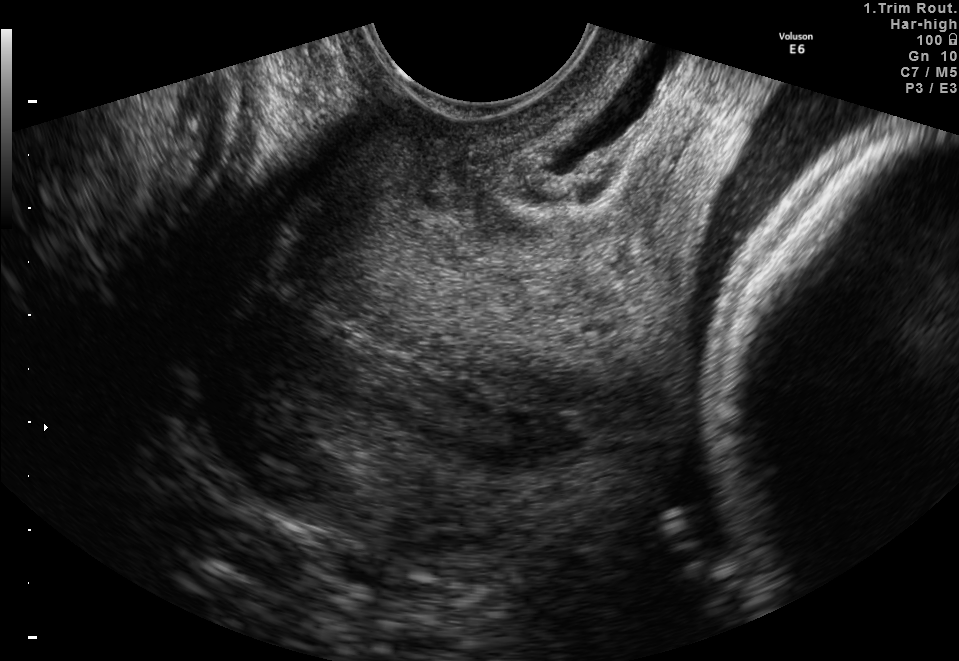
This is a 2D ultrasound frame. Does it show fetal abdomen, fetal brain, fetal femur, fetal thorax, maternal cervix, or other? If it's fetal brain and one of the three standard brain planes (trans-thalamic, trans-cerebellum, trans-ventricular), name which.

Maternal cervix